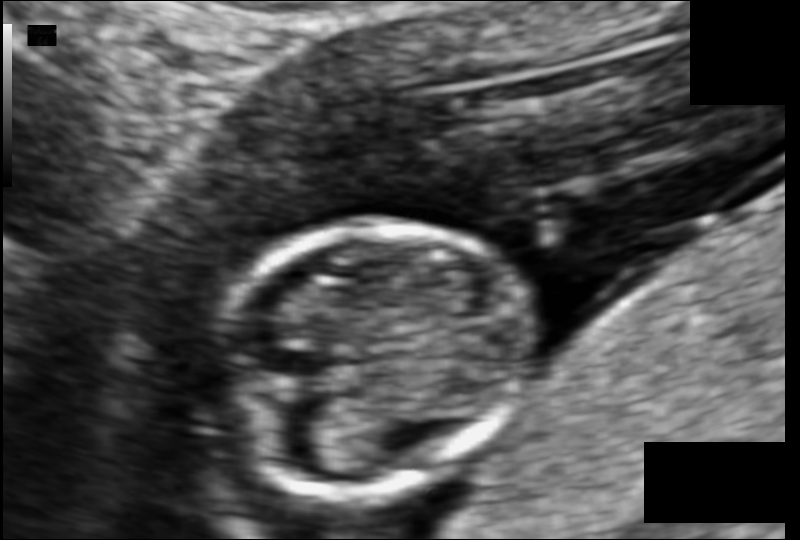
Fetal head ultrasound. Image width: 62.1 mm. Where is the fetal head?

Head bounding box: [216,223,532,493]